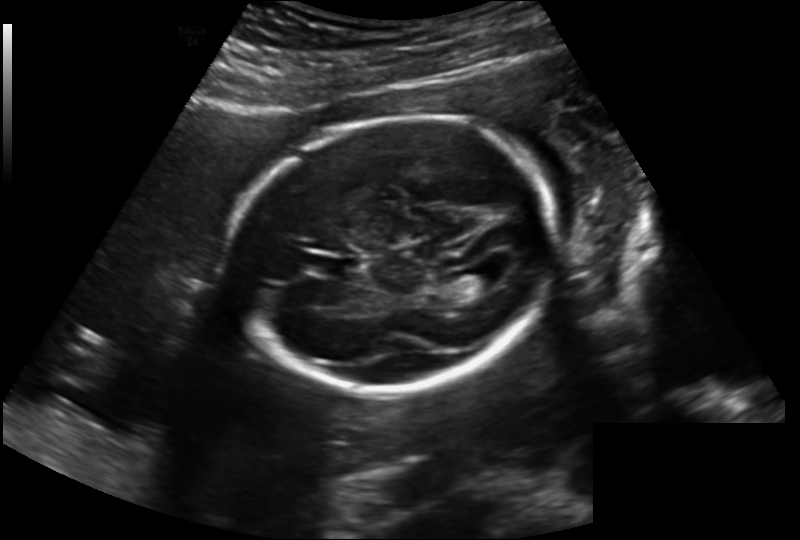
Fetal head ultrasound. Image width: 161.6 mm. Where is the cavum septum pellucidum?

CSP bounding box: [315,255,360,279]